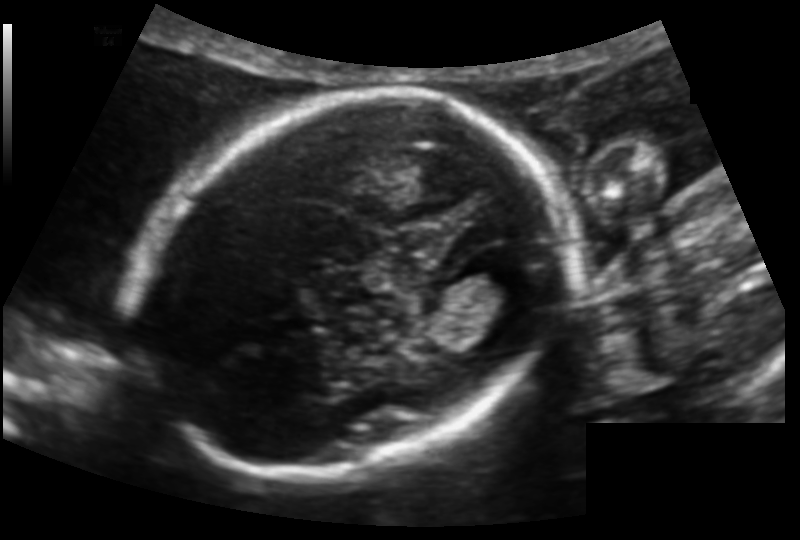
What is the fetal head circumference? Image width is 98.5 mm.

159.1 mm